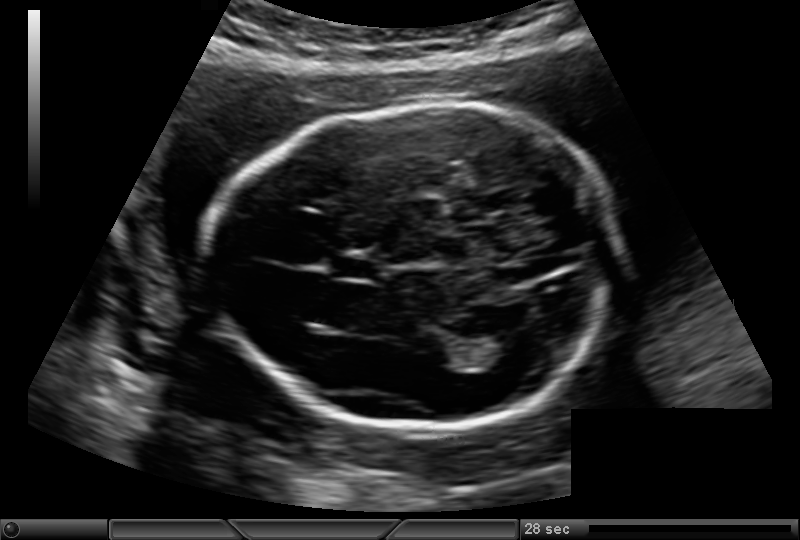
Measure the fetal head circumference shown in this ultrasound image. Image width: 117.2 mm.

Head circumference: 178.0 mm.